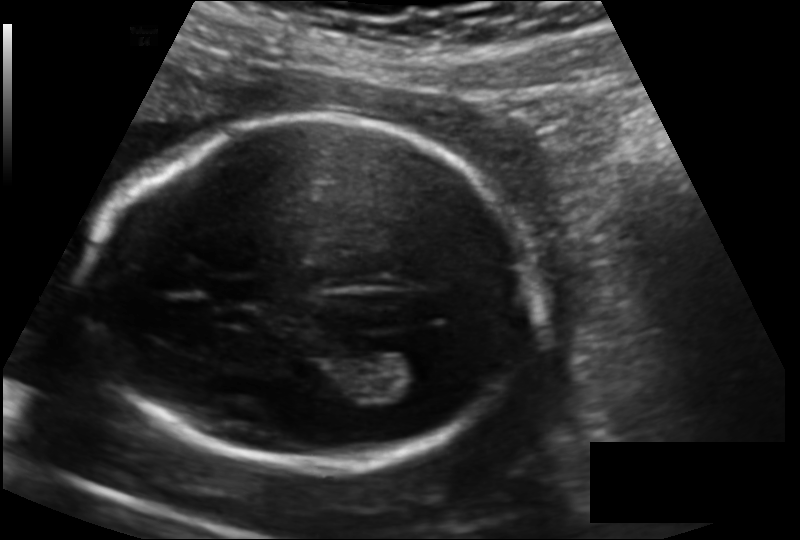
In this fetal head ultrasound, give the bounding box of the lateral ventricle. Image width: 111.4 mm.

[372,346,445,400]